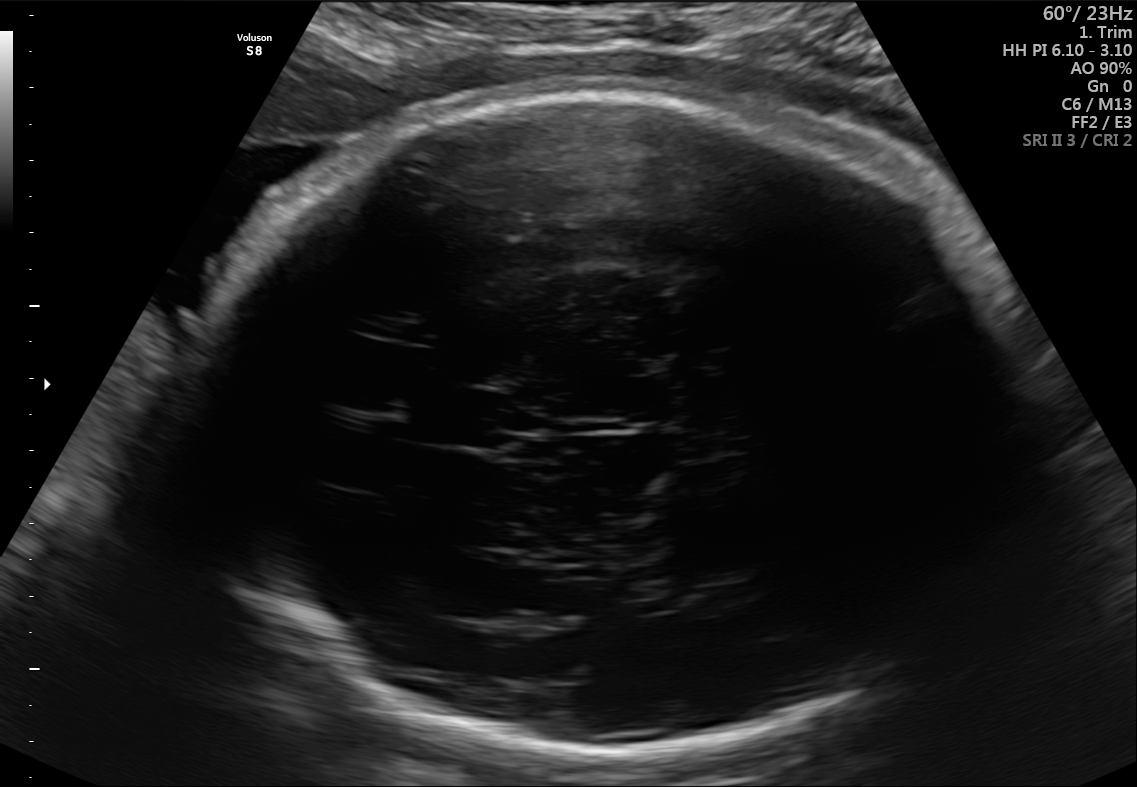
In this fetal brain, trans-thalamic plane, give the bounding box of the cavum septum pellucidum.

[418,381,531,452]